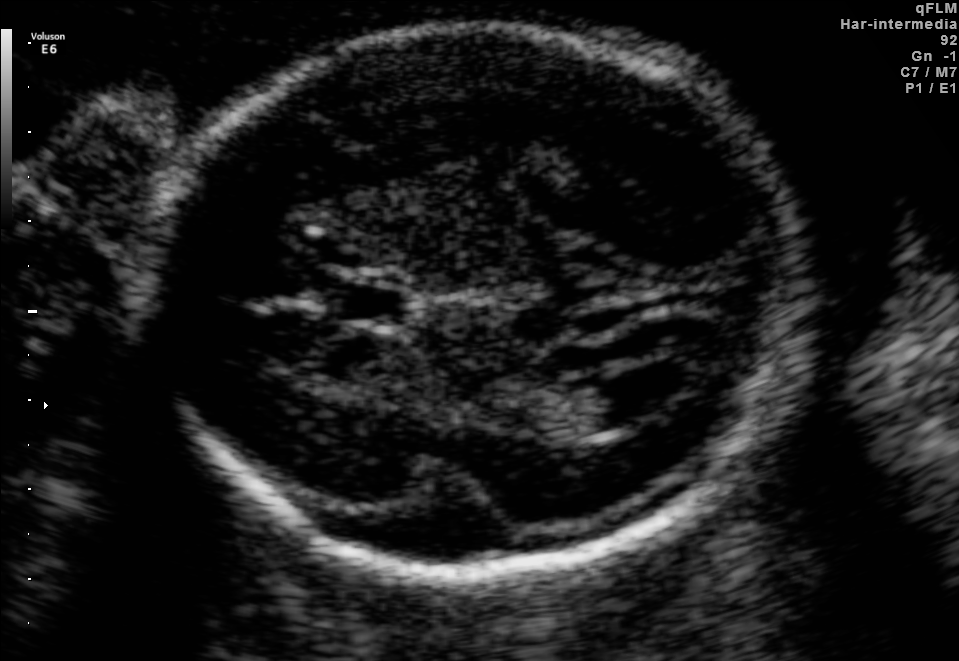
Fetal brain, trans-ventricular plane. Locate the cavum septum pellucidum.

CSP: [317,276,425,331]